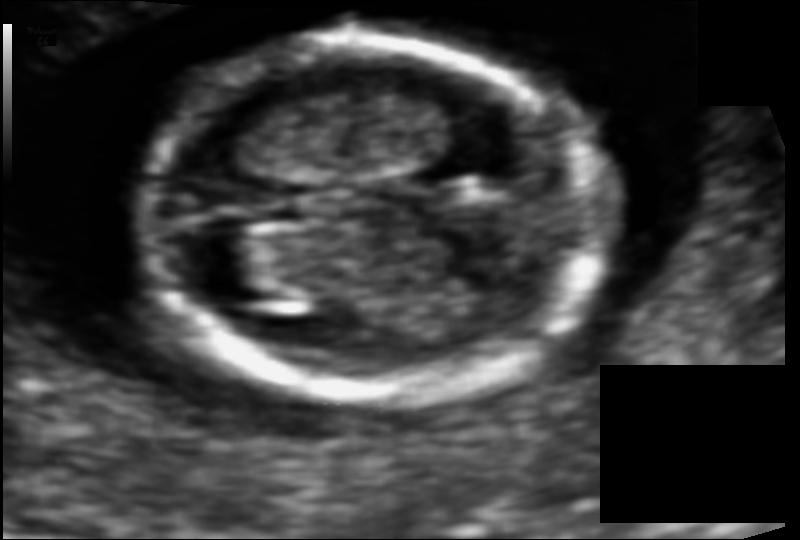
What is the fetal head circumference? Image width is 59.6 mm.

99.4 mm